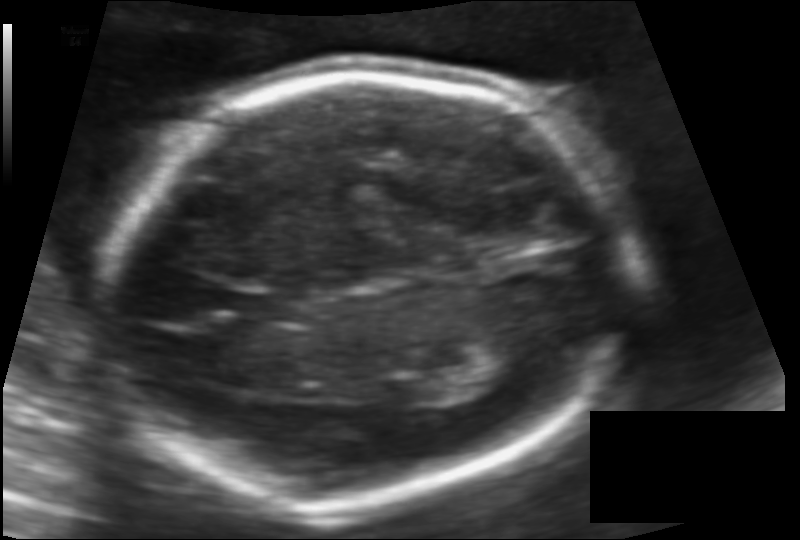
Fetal head ultrasound. Image width: 93.5 mm. Give [x1,y1,x2,y2] bounding boxes for each visible structure among: fetal head, CSP, LV.

Head: [101,74,624,498]